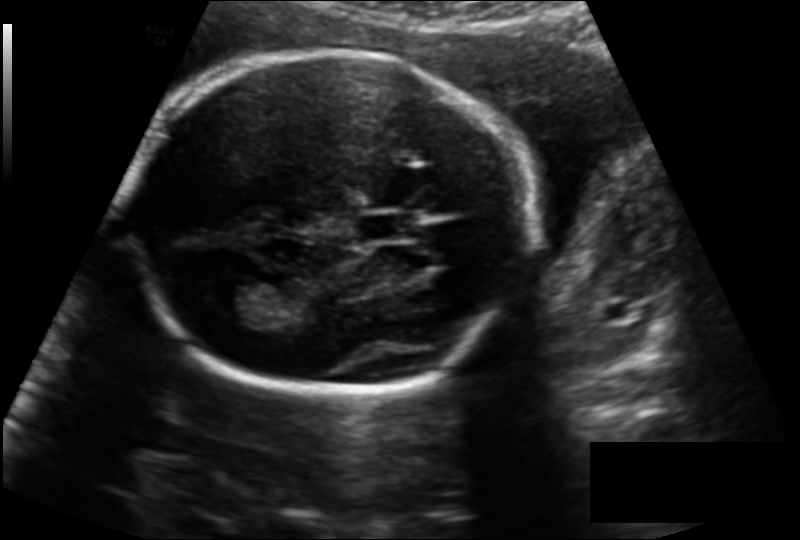
Fetal head ultrasound. Image width: 122.1 mm. Where is the fetal head?

Head bounding box: [128,51,529,395]